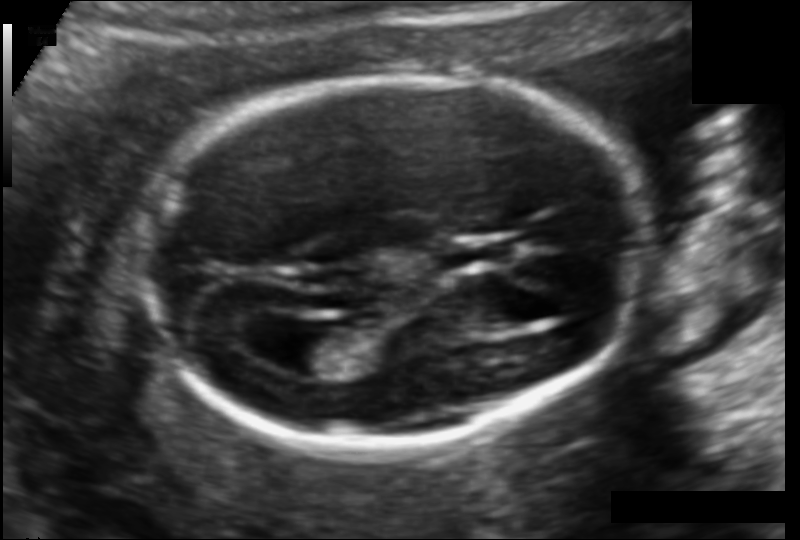
In this fetal head ultrasound, give the bounding box of the cavum septum pellucidum. Image width: 91.5 mm.

[443,234,512,272]